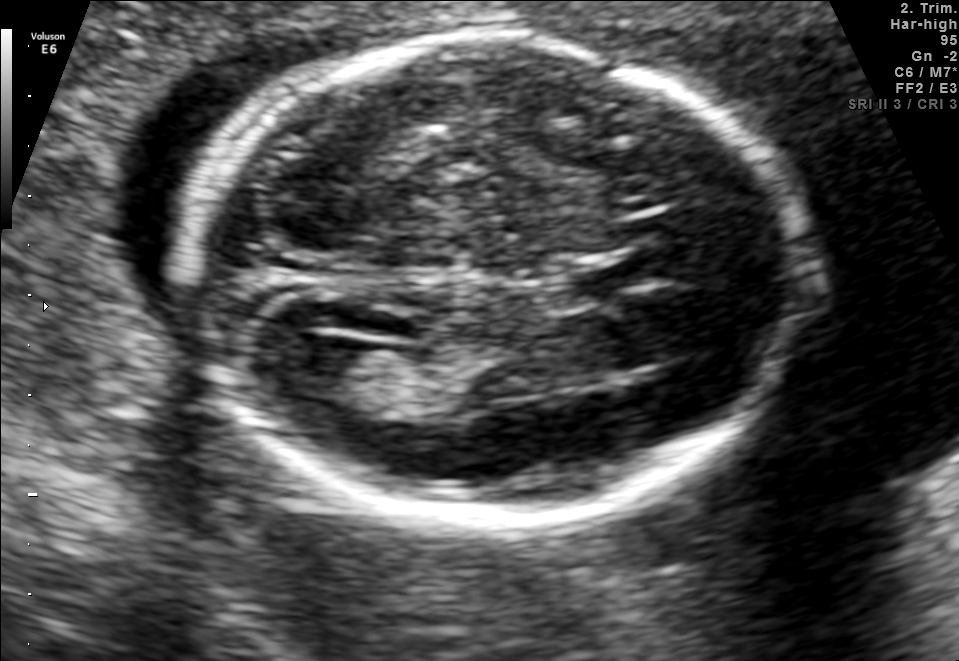
In this fetal brain, trans-ventricular plane, give bounding boxes for the head outline, cavum septum pellucidum (CSP), and lateral ventricle (LV), where visible.

Head: [173,30,822,533]
CSP: [530,238,668,314]
Lateral ventricle: [264,326,377,409]